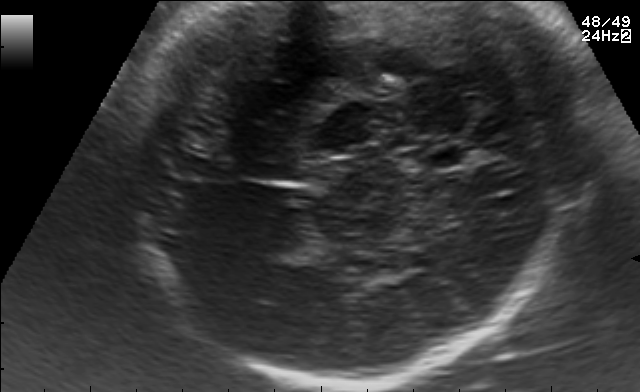
In this fetal brain, trans-thalamic plane, give bounding boxes for the cavum septum pellucidum (CSP) and lateral ventricle (LV), where visible.

CSP: [414,143,461,171]